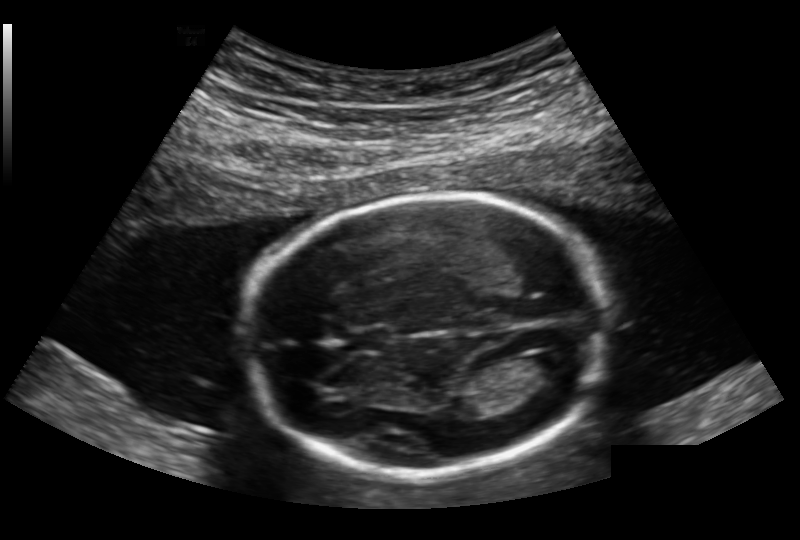
Fetal head ultrasound. Image width: 134.4 mm. Locate the lateral ventricle.

Lateral ventricle: [521,346,578,387]